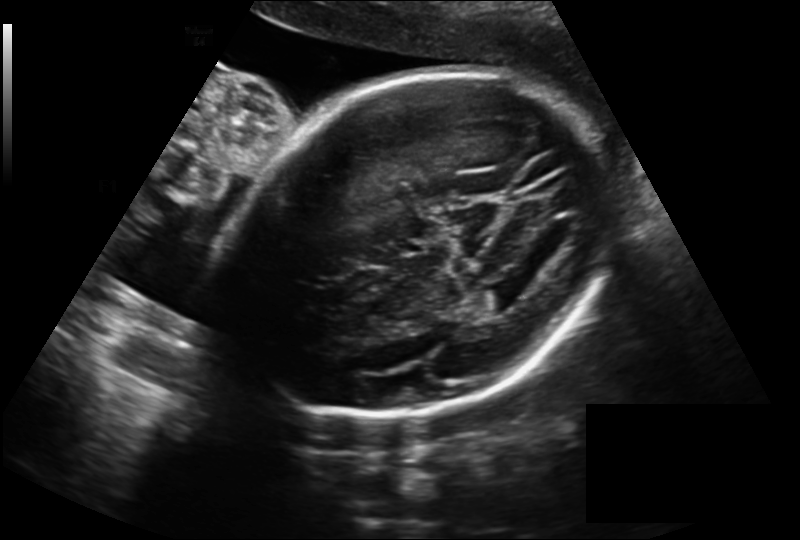
Fetal head ultrasound. Image width: 179.9 mm. Where is the fetal head?

Head bounding box: [227,74,613,419]